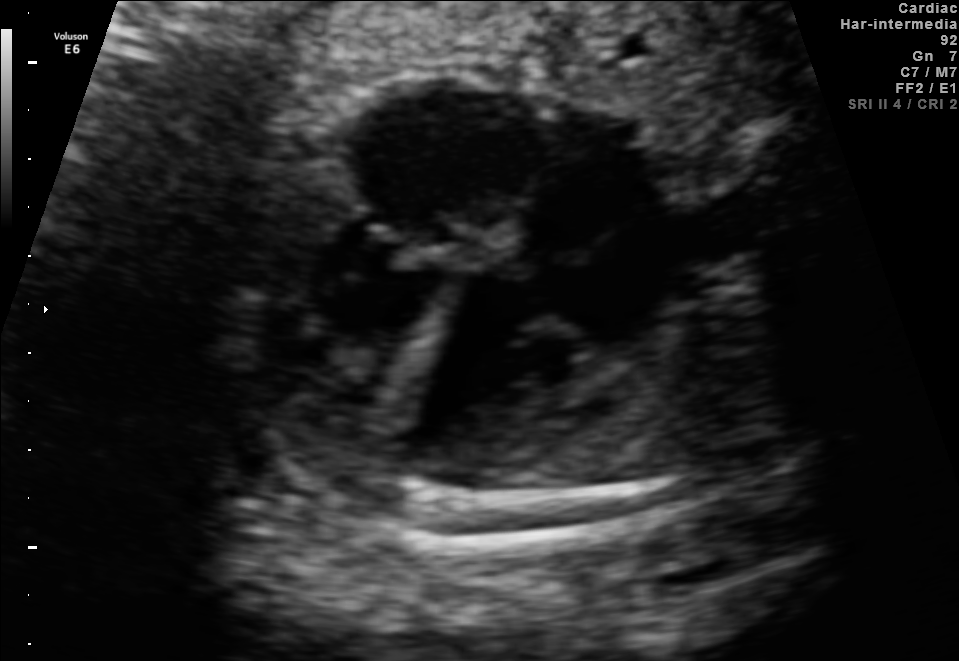
This is a 2D ultrasound frame. Does it show fetal abdomen, fetal brain, fetal femur, fetal thorax, maternal cervix, or other? If it's fetal brain and one of the three standard brain planes (trans-thalamic, trans-cerebellum, trans-ventricular), name which.

Fetal thorax